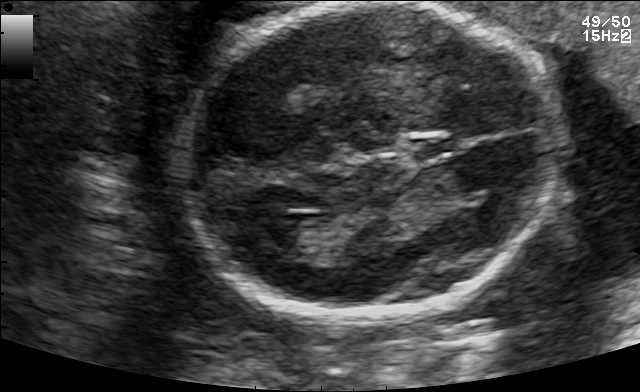
In this fetal brain, trans-ventricular plane, give the bounding box of the fetal head.

[168,1,566,329]